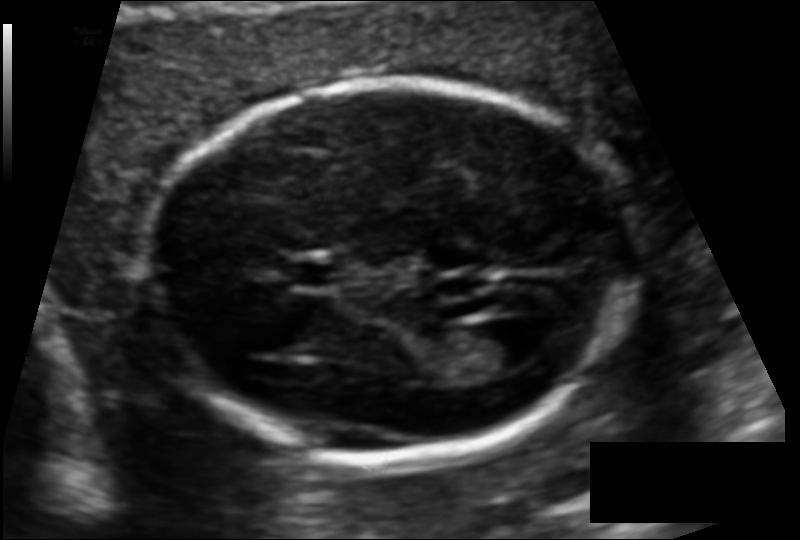
Fetal head ultrasound. Image width: 88.0 mm. Locate the cavum septum pellucidum.

CSP: [287,263,343,286]